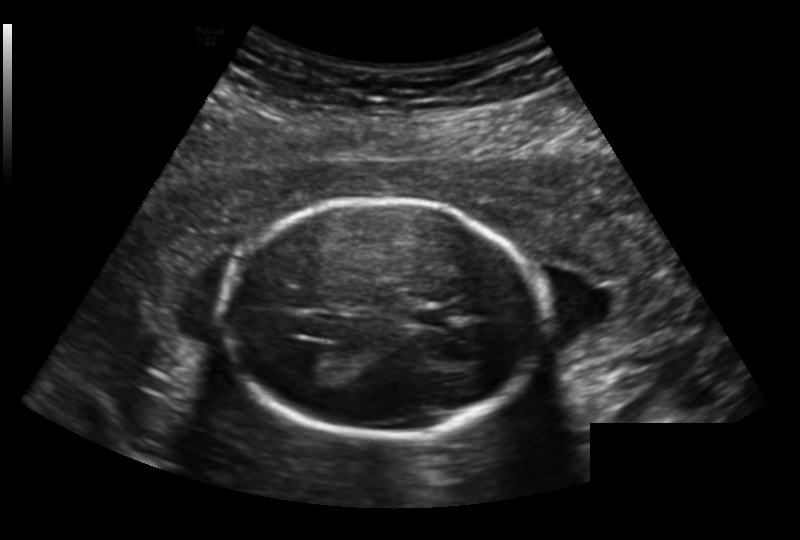
In this fetal head ultrasound, give the bounding box of the lateral ventricle. Image width: 152.4 mm.

[290,350,342,383]